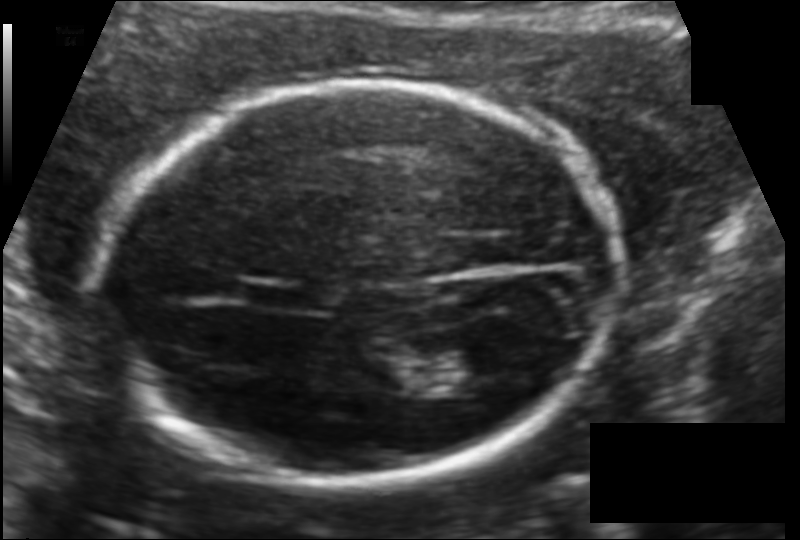
Fetal head ultrasound. Image width: 96.7 mm. Where is the fetal head?

Head bounding box: [104,83,624,480]